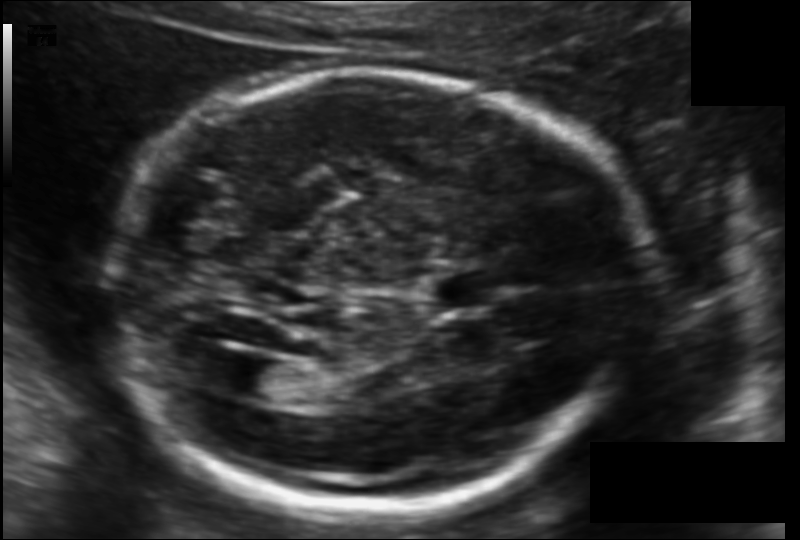
Measure the fetal head circumference shown in this ultrasound image. Image width: 95.3 mm.

Head circumference: 188.6 mm.